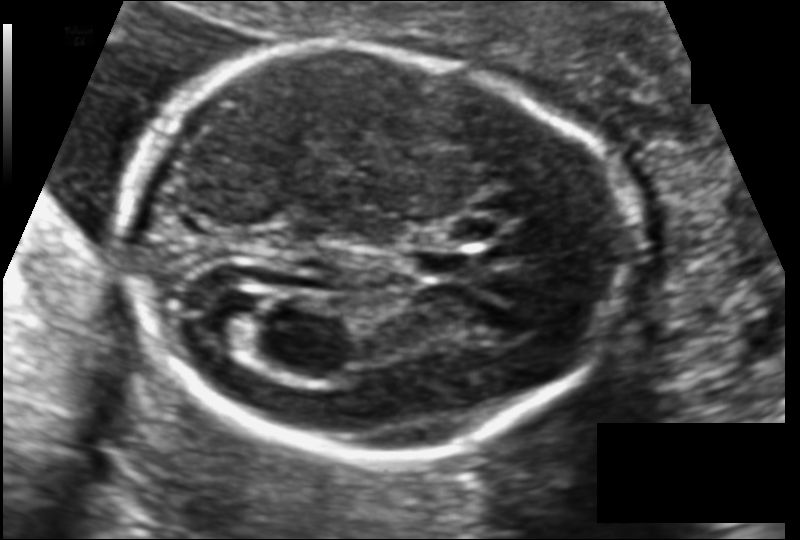
Fetal head ultrasound. Image width: 93.1 mm. Where is the cavum septum pellucidum?

CSP bounding box: [409,248,473,278]